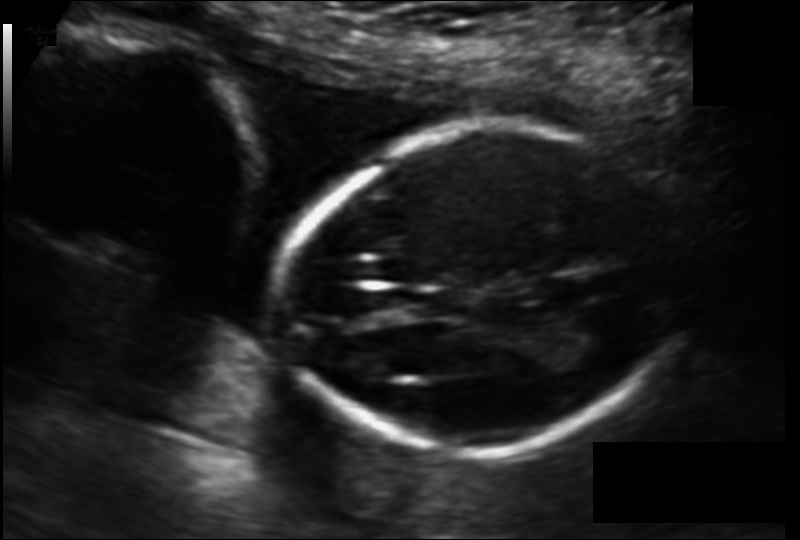
In this fetal head ultrasound, give bounding boxes for the head outline, cavum septum pellucidum (CSP), and lateral ventricle (LV), where visible. Image width: 102.9 mm.

Head: [274,123,676,453]